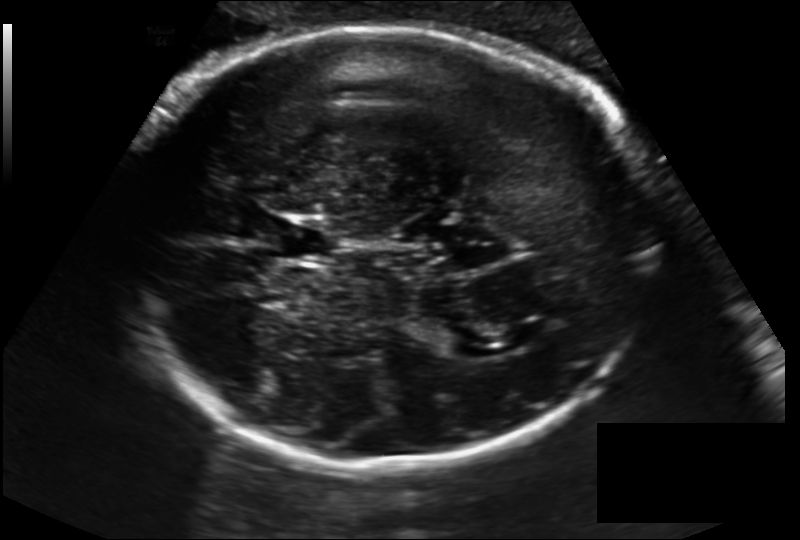
Fetal head ultrasound. Image width: 155.1 mm. Locate the fetal head and, if visible, the cavum septum pellucidum (CSP) and lateral ventricle (LV). Give bounding boxes as [x1,y1,x2,y2].

Head: [117,27,665,464]
CSP: [260,215,332,264]
Lateral ventricle: [431,323,481,358]